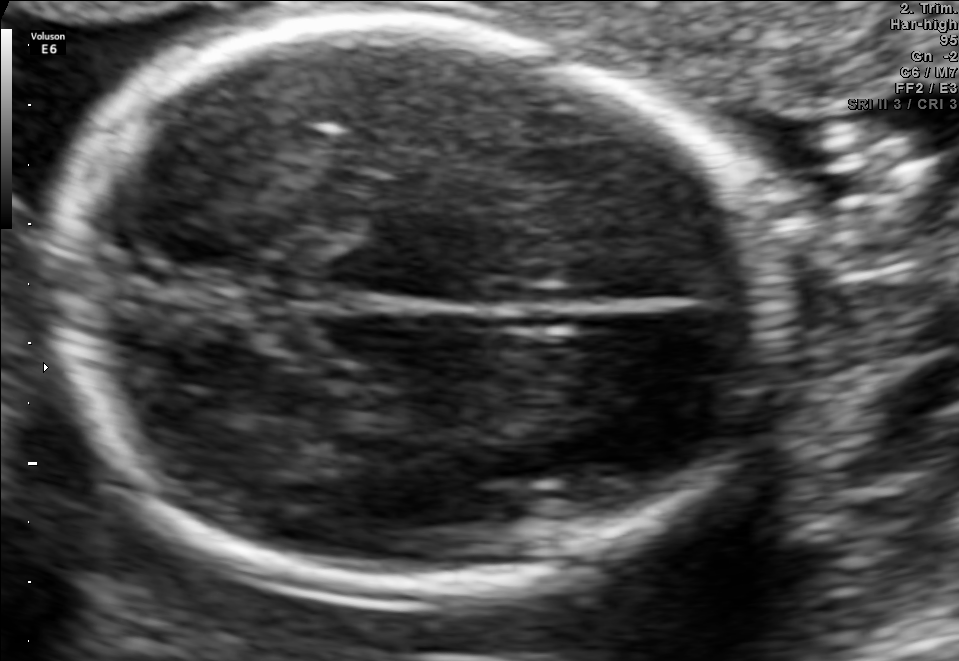
Classify this ultrasound image as one of these — fetal abdomen, fetal brain, fetal femur, fetal thorax, maternal cervix, or other. If it's fetal brain and one of the three standard brain planes (trans-thalamic, trans-cerebellum, trans-ventricular), name which.

Fetal brain (trans-thalamic plane)